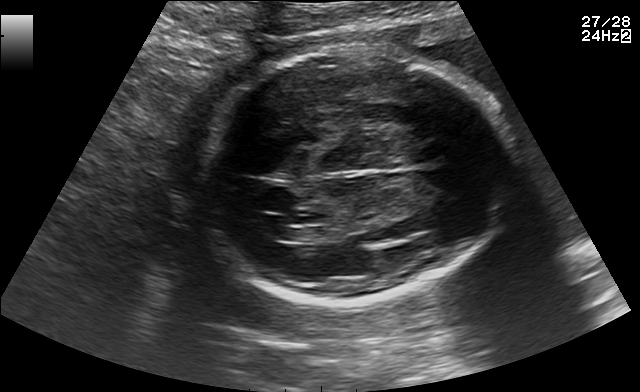
Fetal brain, trans-ventricular plane. Where is the fetal head?

Head bounding box: [200,45,515,308]